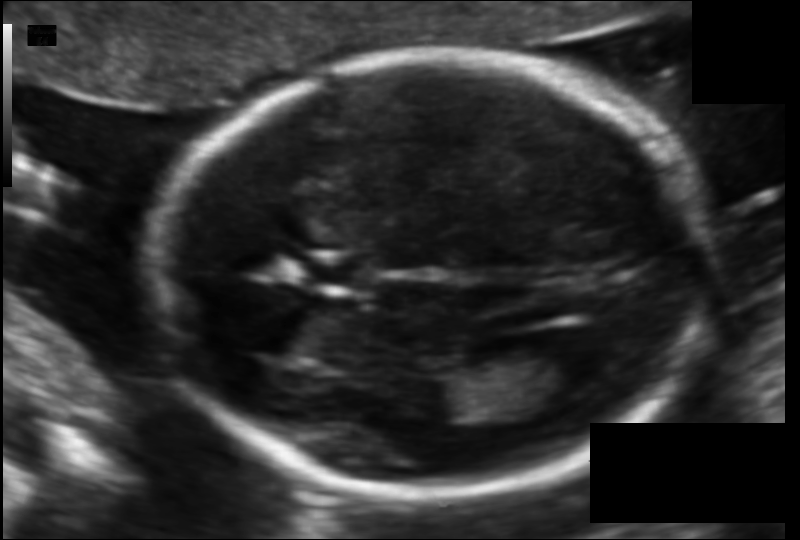
Fetal head ultrasound. Image width: 83.8 mm. Where is the fetal head?

Head bounding box: [158,53,706,500]